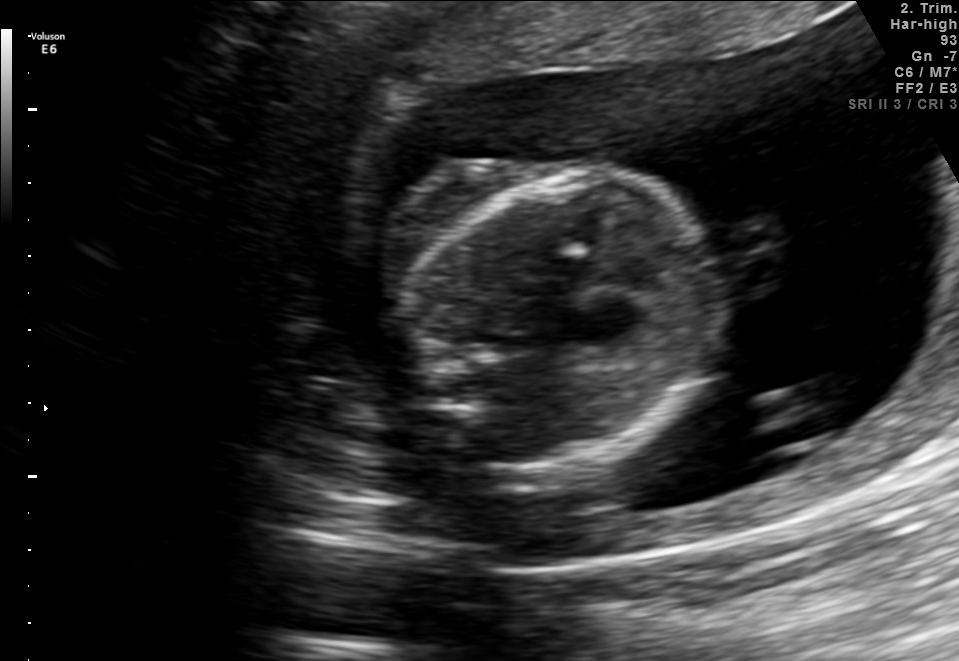
This is a 2D ultrasound frame. Does it show fetal abdomen, fetal brain, fetal femur, fetal thorax, maternal cervix, or other? If it's fetal brain and one of the three standard brain planes (trans-thalamic, trans-cerebellum, trans-ventricular), name which.

Fetal thorax